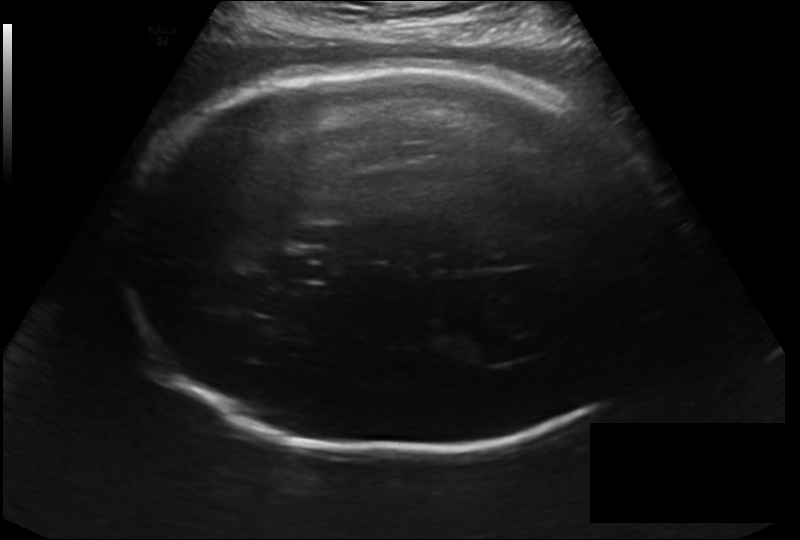
In this fetal head ultrasound, give the bounding box of the fetal head. Image width: 171.6 mm.

[122,64,677,452]